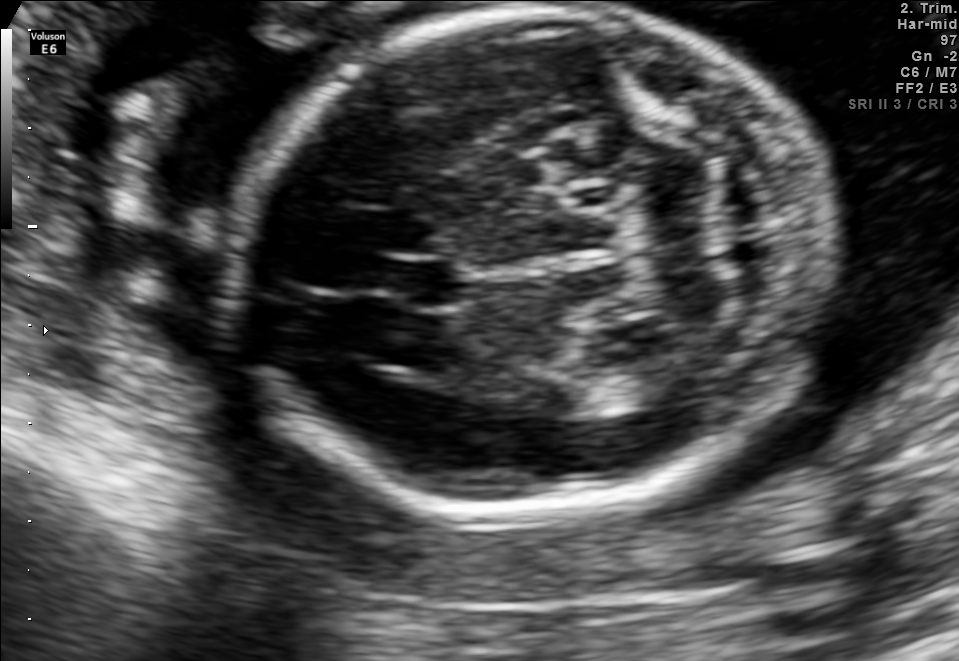
In this fetal brain, trans-cerebellum plane, give the bounding box of the cavum septum pellucidum.

[392,253,463,313]